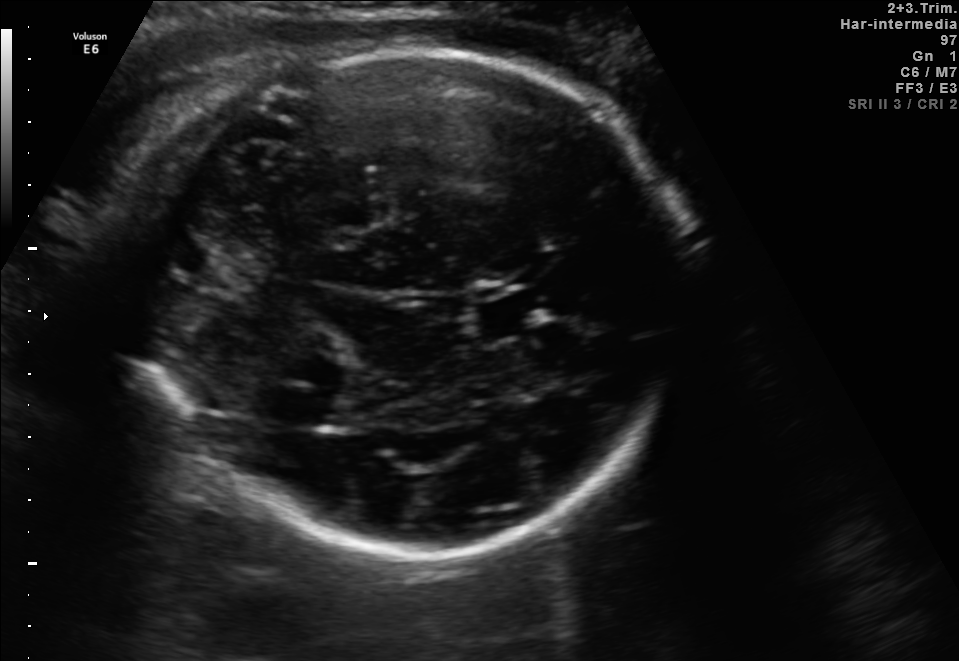
Fetal brain, trans-thalamic plane. Where is the lateral ventricle?

Lateral ventricle bounding box: [269,391,340,424]